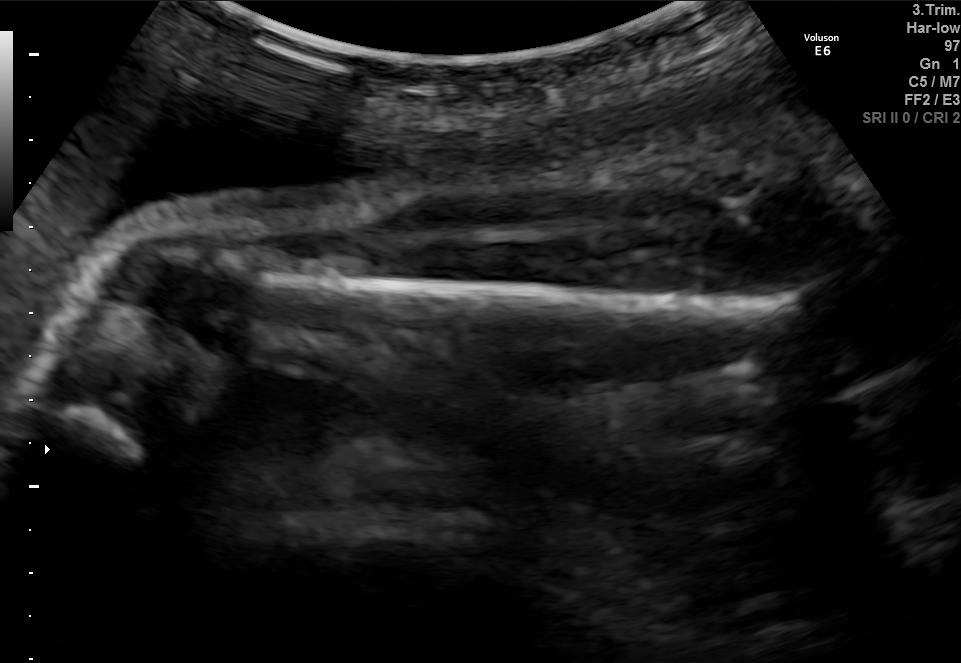
Identify the standard plane in this ultrasound image: fetal abdomen, fetal brain, fetal femur, fetal thorax, maternal cervix, or other. If it's fetal brain and one of the three standard brain planes (trans-thalamic, trans-cerebellum, trans-ventricular), name which.

Fetal femur